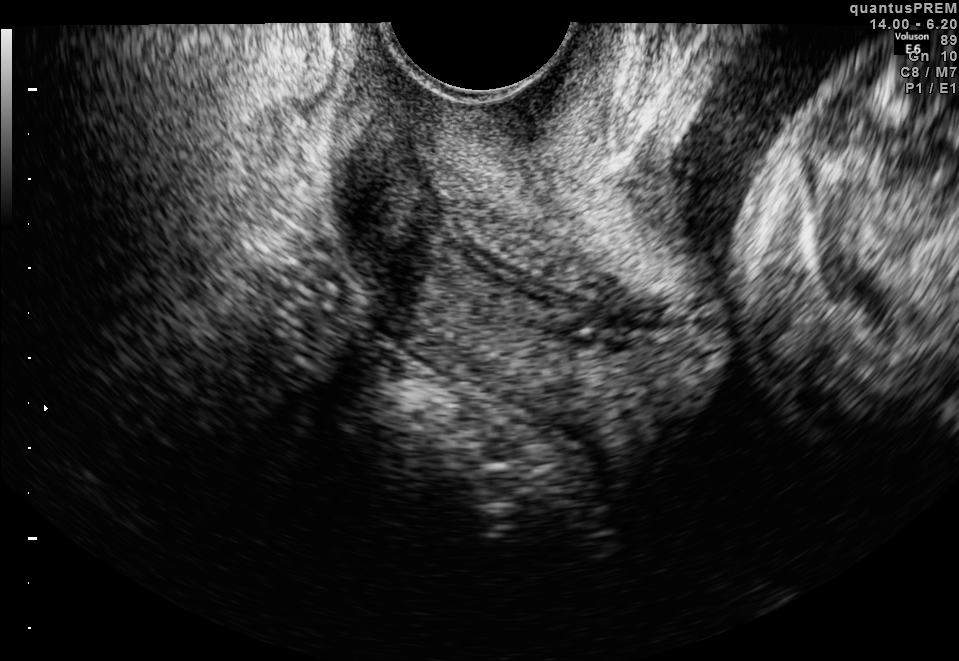
Classify this ultrasound image as one of these — fetal abdomen, fetal brain, fetal femur, fetal thorax, maternal cervix, or other. If it's fetal brain and one of the three standard brain planes (trans-thalamic, trans-cerebellum, trans-ventricular), name which.

Maternal cervix